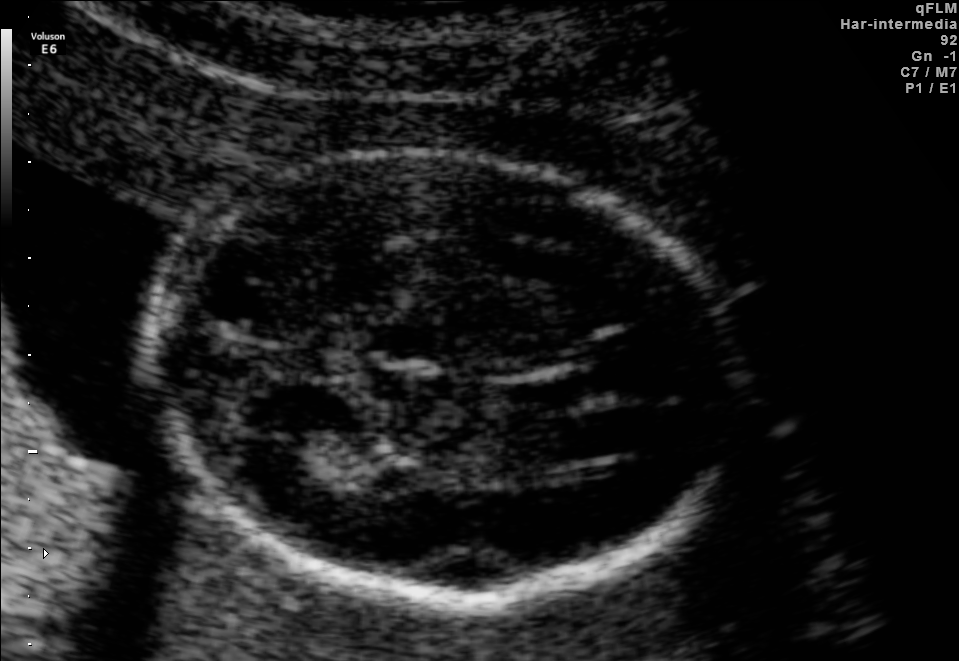
Fetal brain, trans-thalamic plane. Where is the fetal head?

Head bounding box: [147,155,738,596]